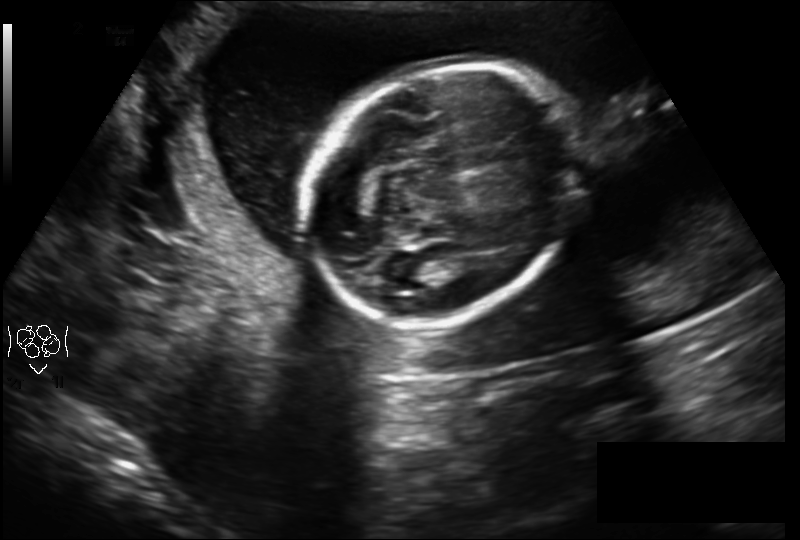
In this fetal head ultrasound, give the bounding box of the fetal head. Image width: 167.6 mm.

[306,64,582,321]